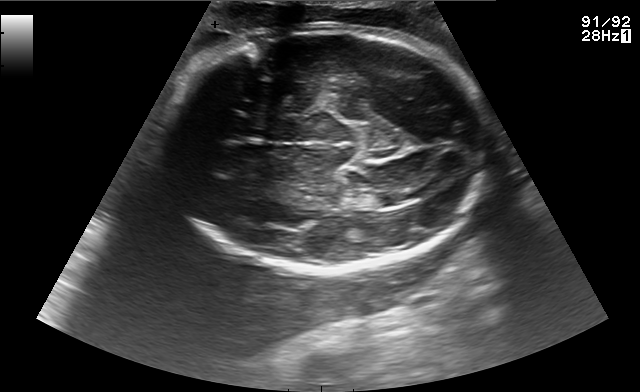
Fetal brain, trans-thalamic plane. Locate the fetal head and, if visible, the cavum septum pellucidum (CSP) and lateral ventricle (LV). Give bounding boxes as [x1,y1,x2,y2].

Head: [160,25,493,273]
Lateral ventricle: [371,184,421,212]